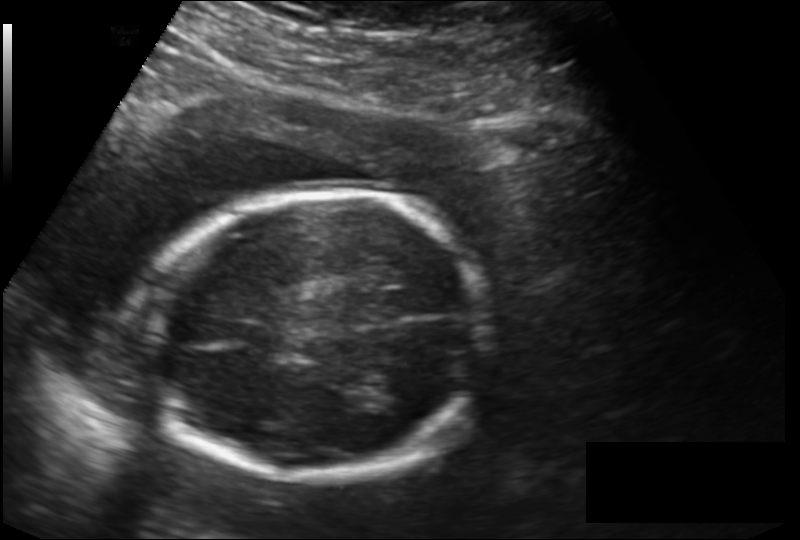
Fetal head ultrasound. Image width: 133.1 mm. Give [x1,y1,x2,y2] bounding boxes for each visible structure among: fetal head, CSP, LV.

Head: [138,193,485,476]